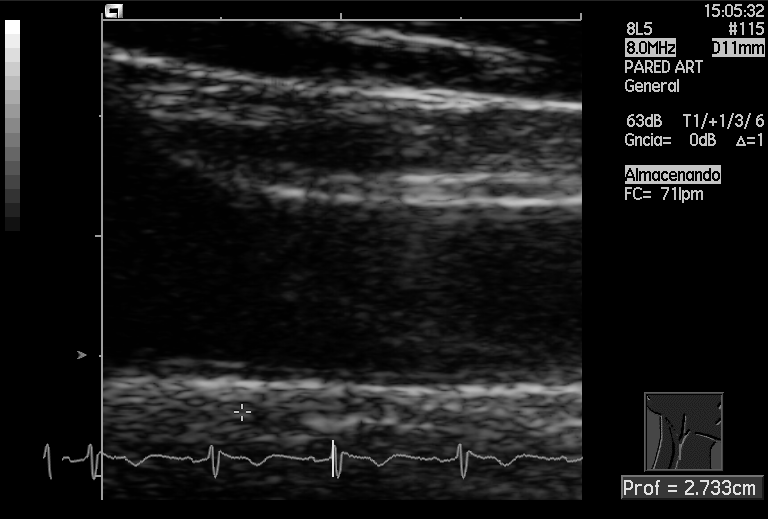
Classify this ultrasound image as one of these — fetal abdomen, fetal brain, fetal femur, fetal thorax, maternal cervix, or other. If it's fetal brain and one of the three standard brain planes (trans-thalamic, trans-cerebellum, trans-ventricular), name which.

Other